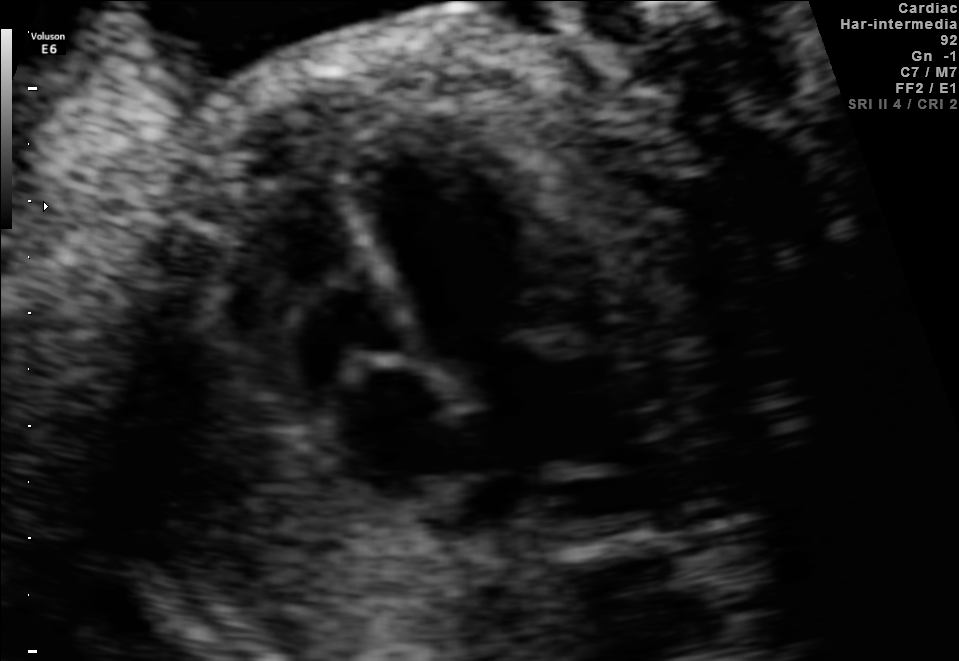
This is a 2D ultrasound frame. Does it show fetal abdomen, fetal brain, fetal femur, fetal thorax, maternal cervix, or other? If it's fetal brain and one of the three standard brain planes (trans-thalamic, trans-cerebellum, trans-ventricular), name which.

Fetal thorax